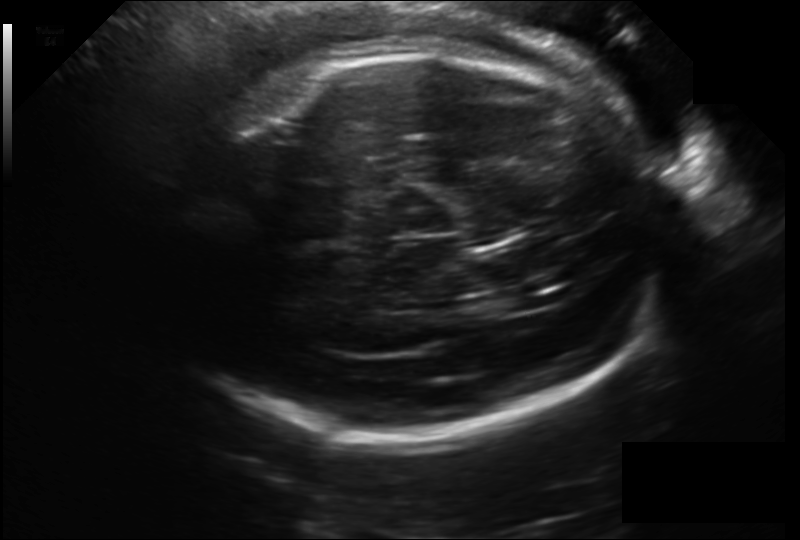
In this fetal head ultrasound, give bounding boxes for the head outline, cavum septum pellucidum (CSP), and lateral ventricle (LV), where visible. Image width: 162.0 mm.

Head: [149,47,669,438]